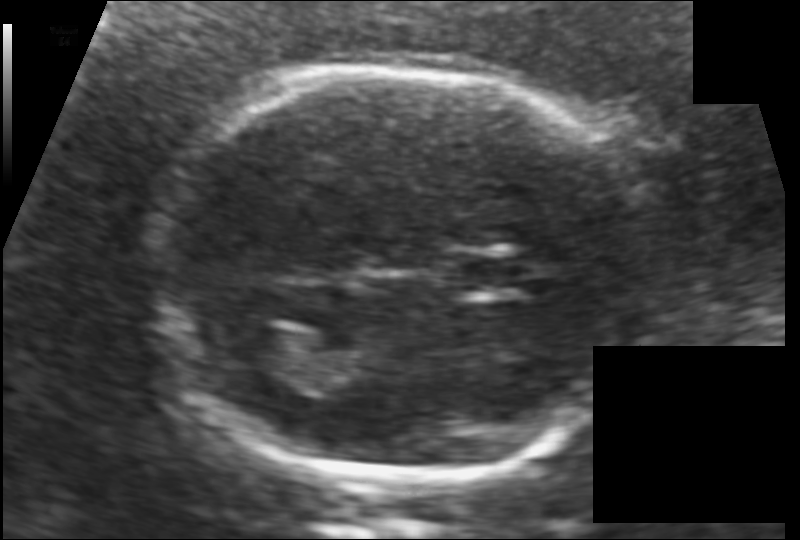
Estimate the fetal head circumference from this 2D ultrasound. Image width: 94.0 mm.

Head circumference: 171.4 mm.